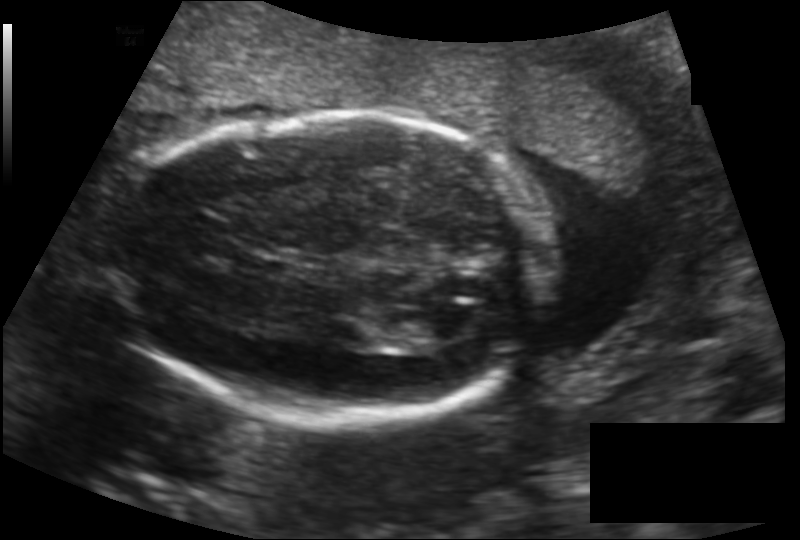
Estimate the fetal head circumference from this 2D ultrasound.

Head circumference: 178.3 mm (image width 116.6 mm).